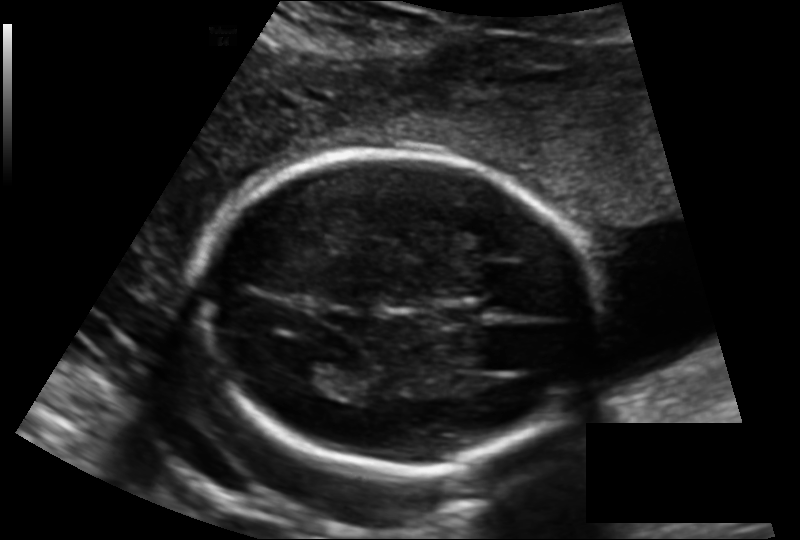
Fetal head ultrasound. Image width: 114.7 mm. Locate the cavum septum pellucidum.

CSP: [434,300,482,330]